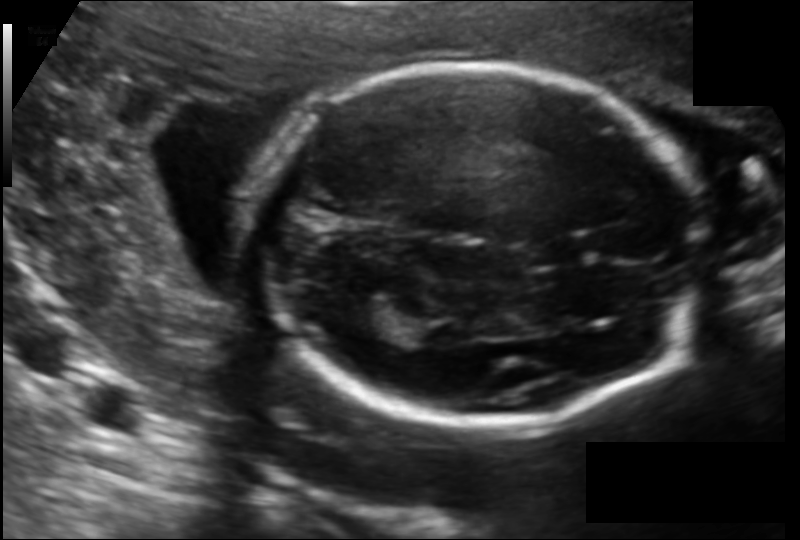
In this fetal head ultrasound, give the bounding box of the fetal head. Image width: 103.2 mm.

[248,63,702,422]